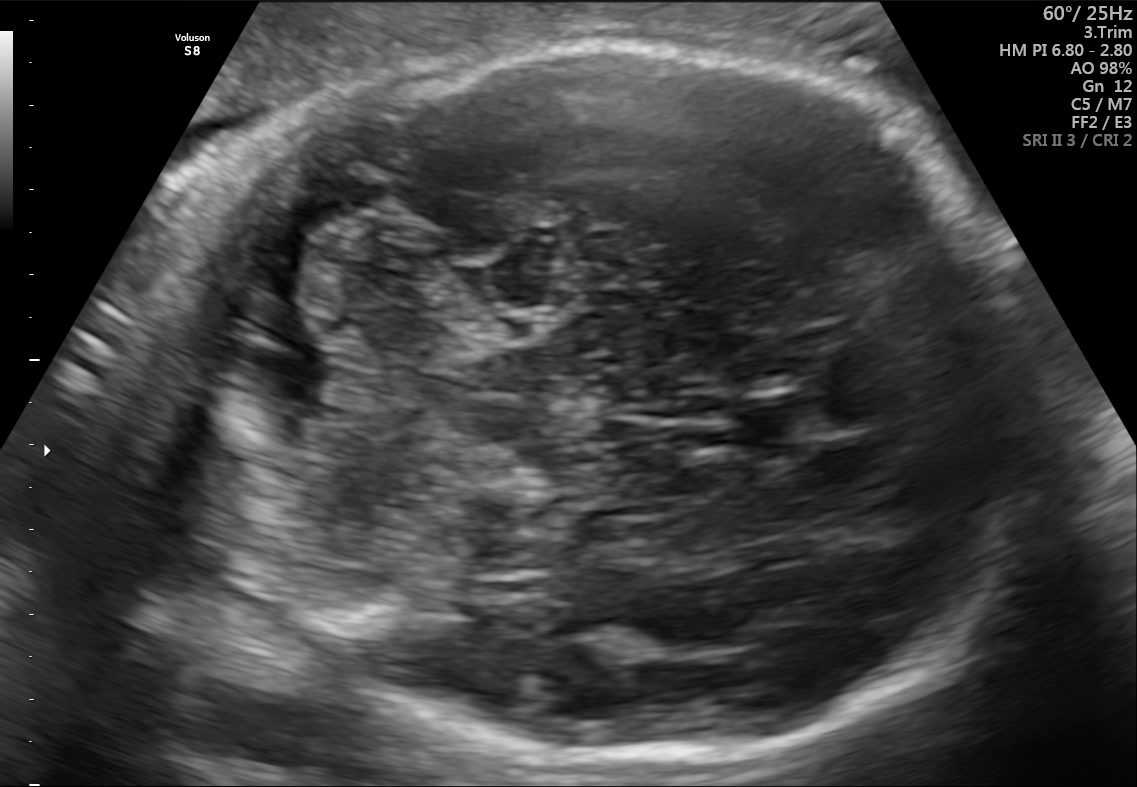
In this fetal brain, trans-cerebellum plane, give the bounding box of the fetal head.

[145,42,1049,760]